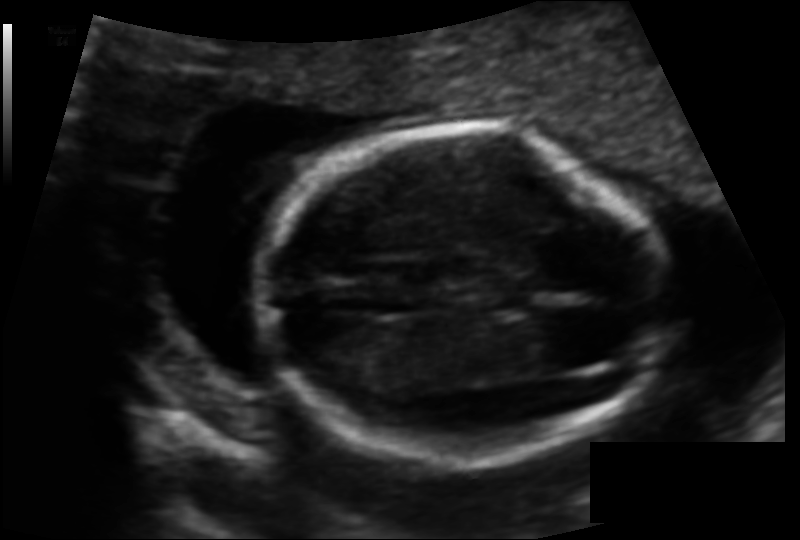
Fetal head ultrasound. Image width: 81.7 mm. Give [x1,y1,x2,y2] bounding boxes for each visible structure among: fetal head, CSP, LV.

Head: [263,127,666,463]
CSP: [486,283,530,312]